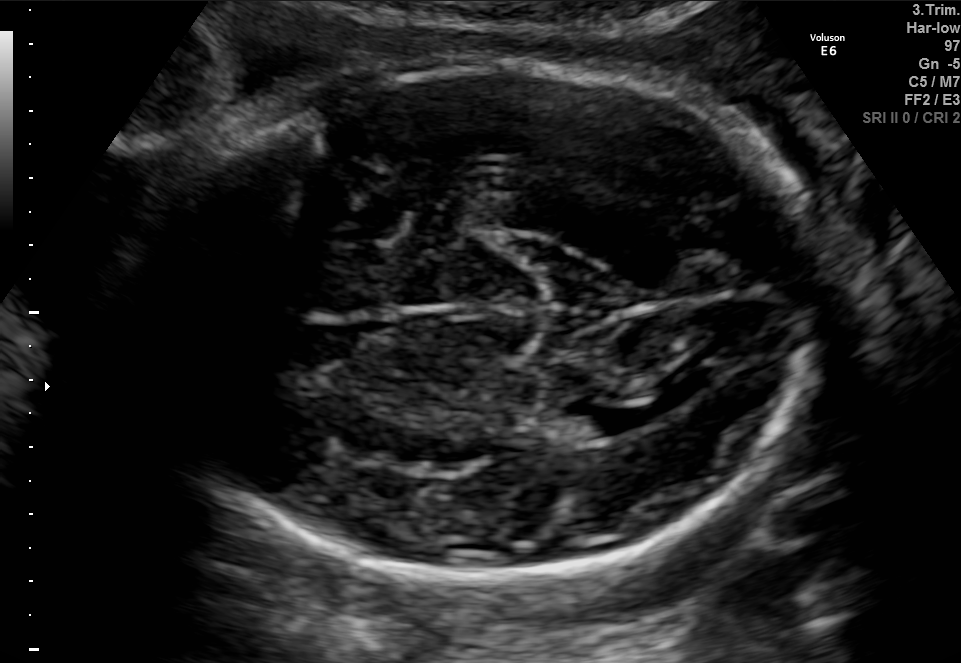
Which standard ultrasound plane is shown: fetal abdomen, fetal brain, fetal femur, fetal thorax, maternal cervix, or other? If it's fetal brain and one of the three standard brain planes (trans-thalamic, trans-cerebellum, trans-ventricular), name which.

Fetal brain (trans-thalamic plane)